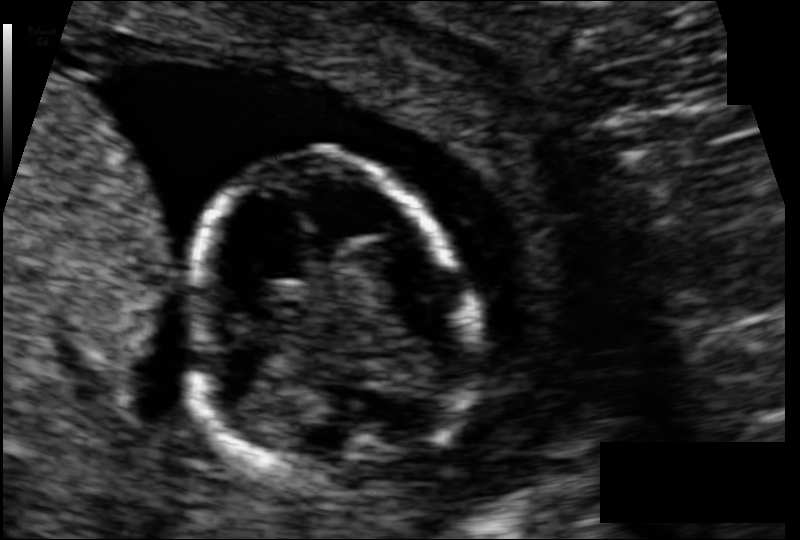
Estimate the fetal head circumference from this 2D ultrasound.

Head circumference: 78.3 mm (image width 60.7 mm).